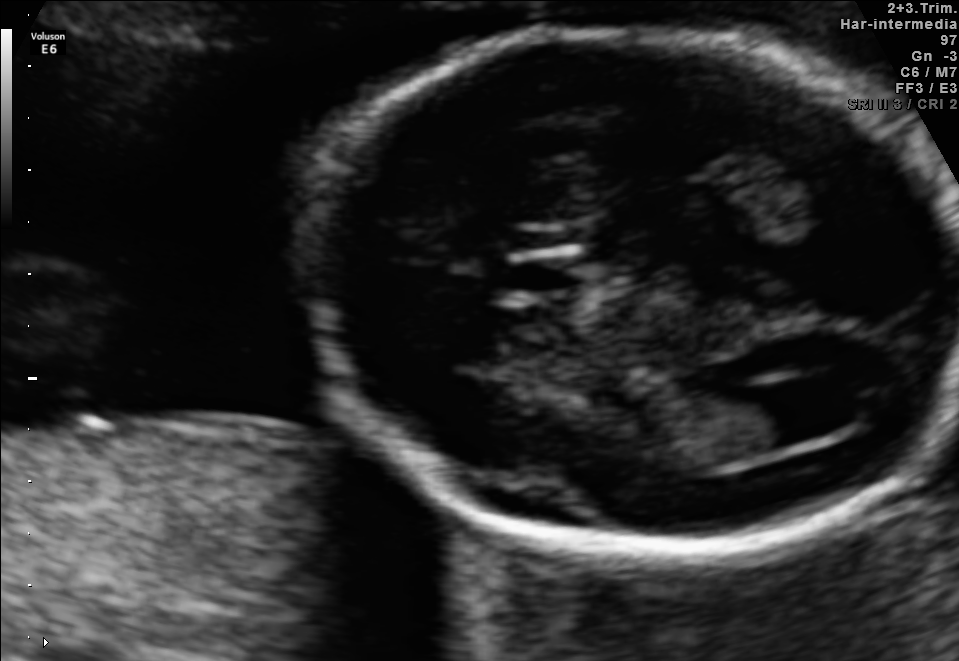
In this fetal brain, trans-ventricular plane, give the bounding box of the cavum septum pellucidum.

[513,262,587,299]